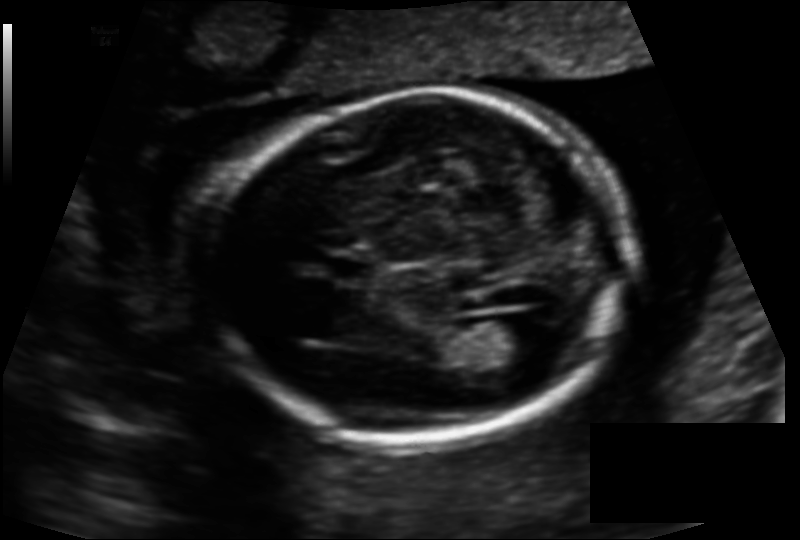
From this fetal ultrasound, estimate the head circumference (image width 107.3 mm).

Head circumference: 166.8 mm.